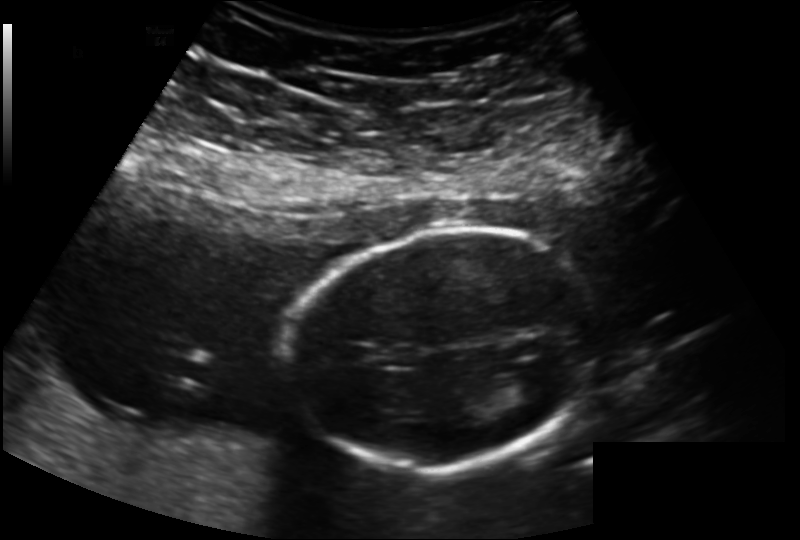
Estimate the fetal head circumference from this 2D ultrasound. Image width: 130.7 mm.

Head circumference: 145.7 mm.